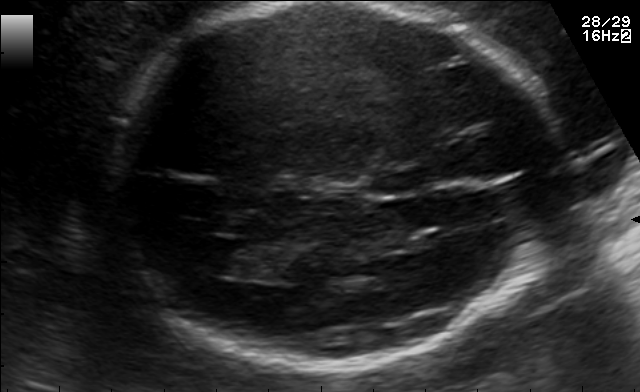
Fetal brain, trans-ventricular plane. Locate the fetal head.

Head: [89,2,581,378]